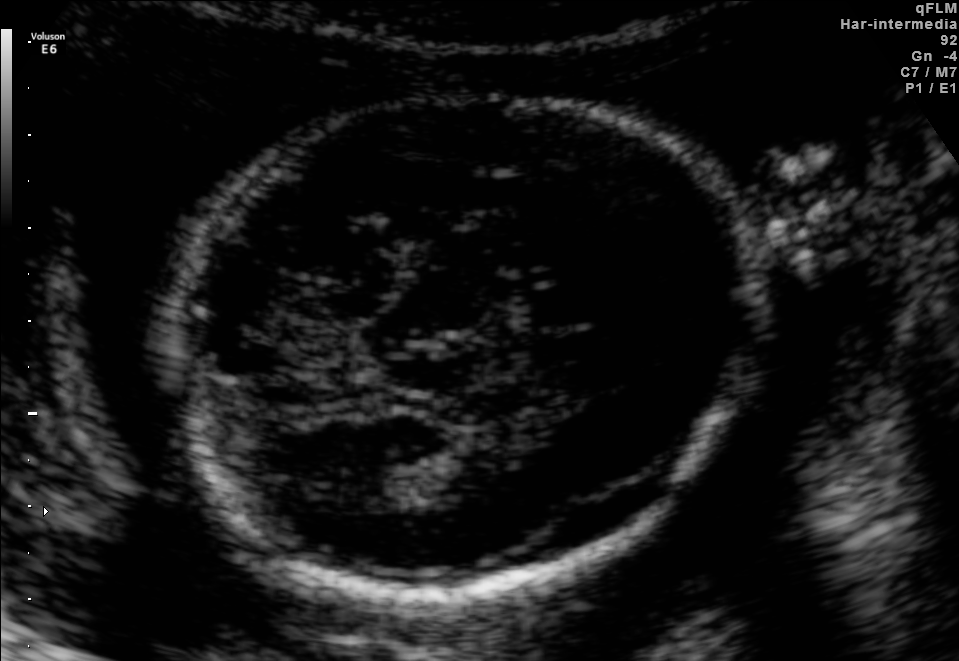
Fetal brain, trans-thalamic plane. Locate the fetal head.

Head: [167,92,752,593]